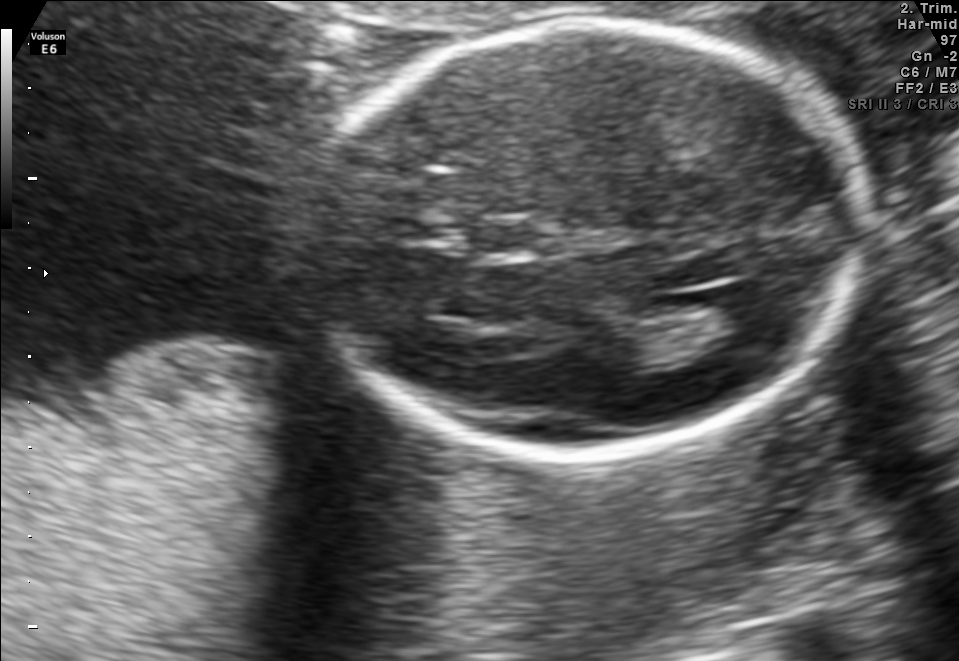
In this fetal brain, trans-ventricular plane, give bounding boxes for the head outline, cavum septum pellucidum (CSP), and lateral ventricle (LV), where visible.

Head: [305,15,874,462]
CSP: [473,217,536,261]
Lateral ventricle: [706,272,791,346]